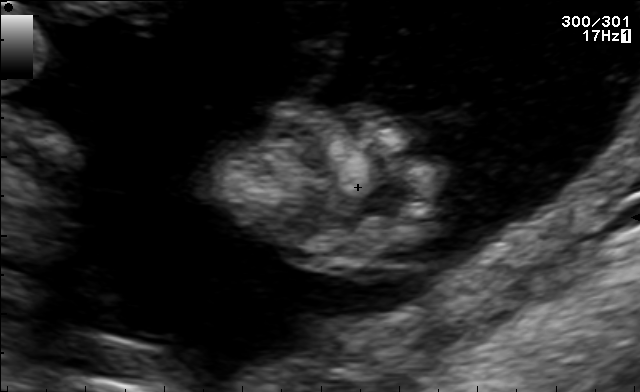
Classify this ultrasound image as one of these — fetal abdomen, fetal brain, fetal femur, fetal thorax, maternal cervix, or other. If it's fetal brain and one of the three standard brain planes (trans-thalamic, trans-cerebellum, trans-ventricular), name which.

Other